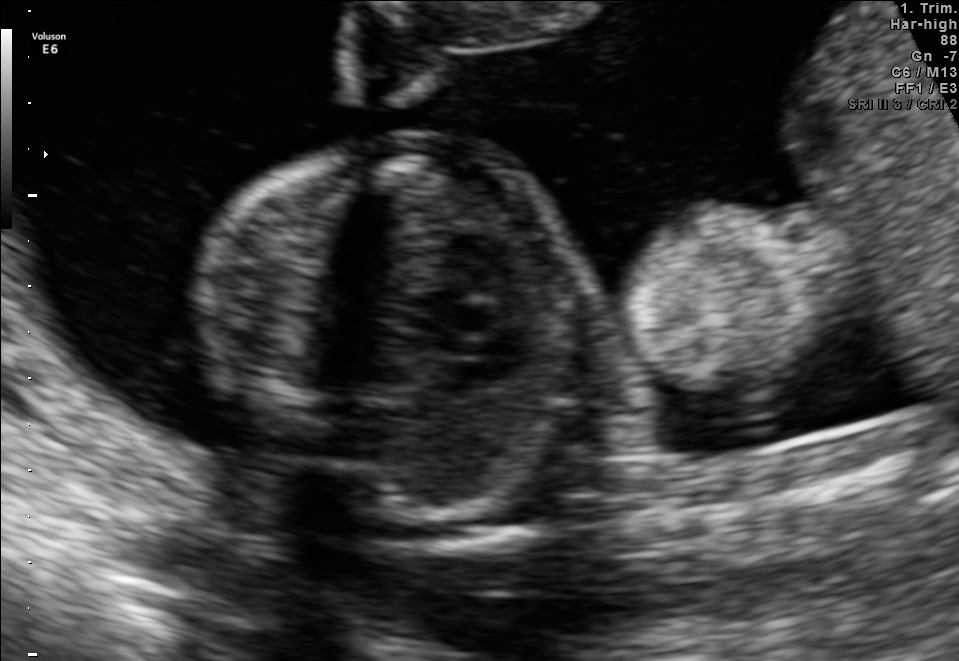
Identify the standard plane in this ultrasound image: fetal abdomen, fetal brain, fetal femur, fetal thorax, maternal cervix, or other. If it's fetal brain and one of the three standard brain planes (trans-thalamic, trans-cerebellum, trans-ventricular), name which.

Fetal thorax